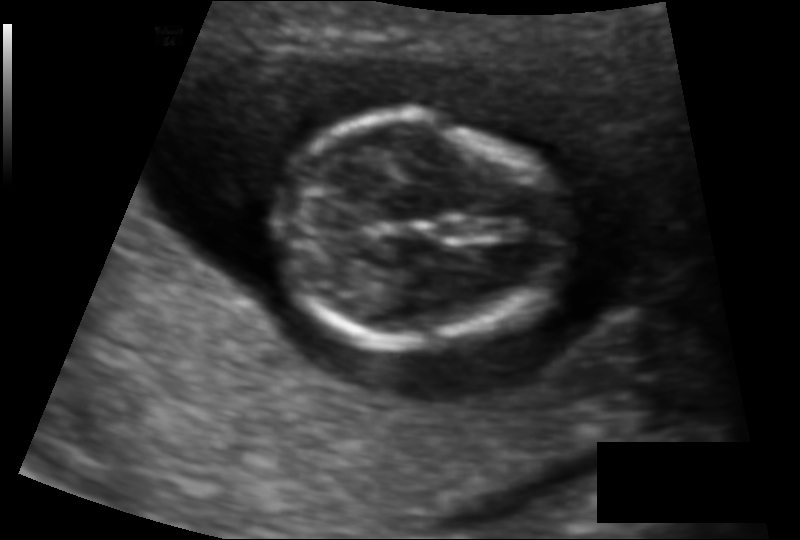
What is the fetal head circumference? Image width is 76.6 mm.

82.3 mm